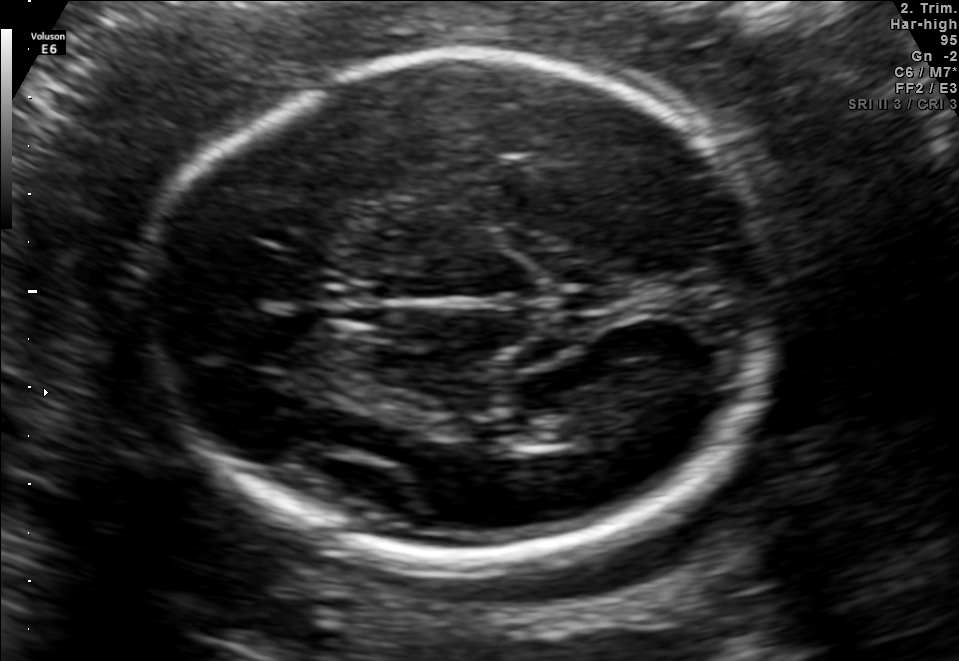
In this fetal brain, trans-thalamic plane, give the bounding box of the fetal head.

[145,49,768,560]